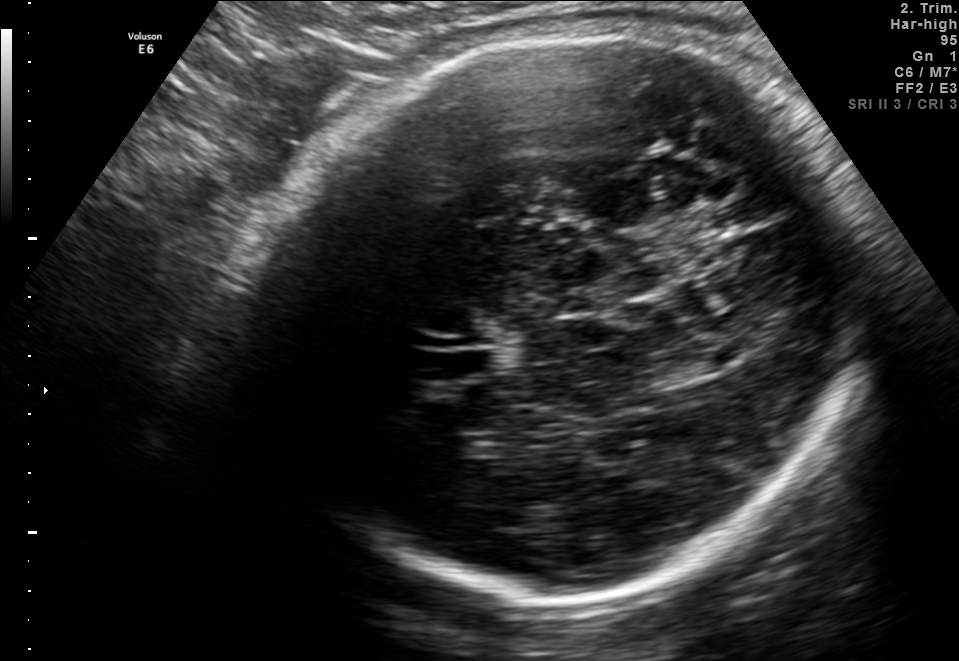
This is a 2D ultrasound frame. Does it show fetal abdomen, fetal brain, fetal femur, fetal thorax, maternal cervix, or other? If it's fetal brain and one of the three standard brain planes (trans-thalamic, trans-cerebellum, trans-ventricular), name which.

Fetal brain (trans-thalamic plane)